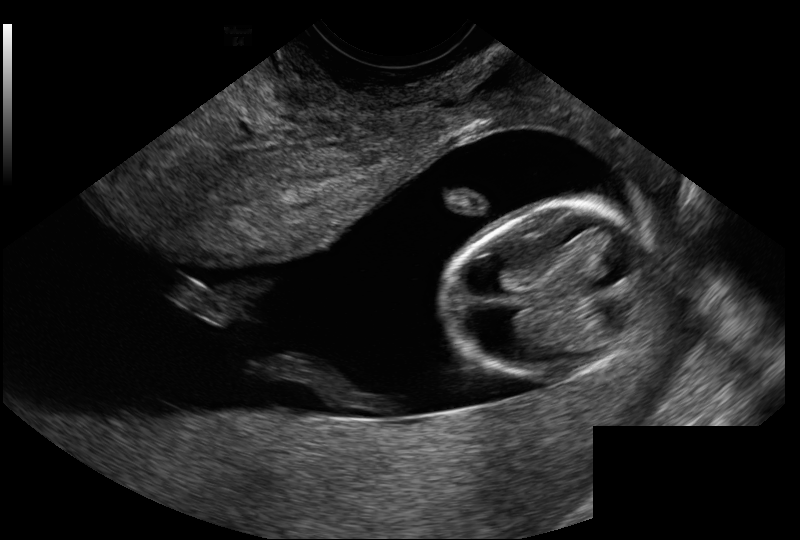
Fetal head ultrasound. Image width: 91.5 mm. Where is the fetal head?

Head bounding box: [450,202,650,379]